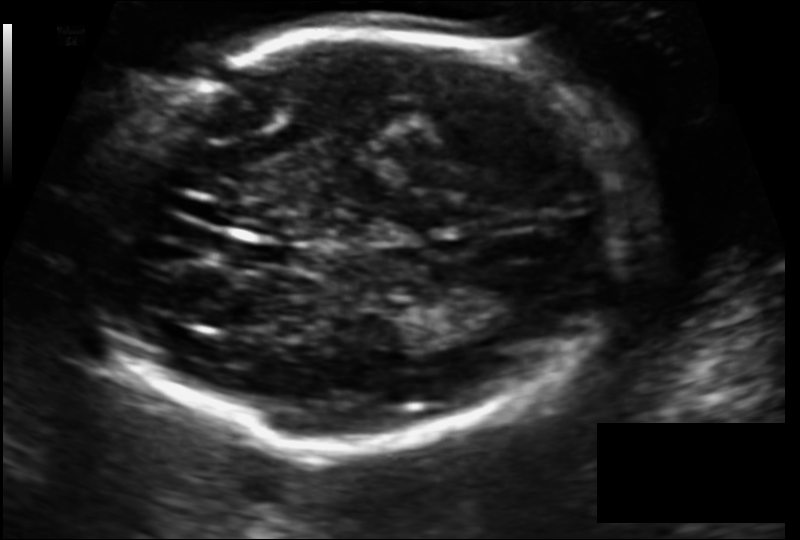
Measure the fetal head circumference shown in this ultrasound image. Image width: 98.9 mm.

Head circumference: 191.9 mm.